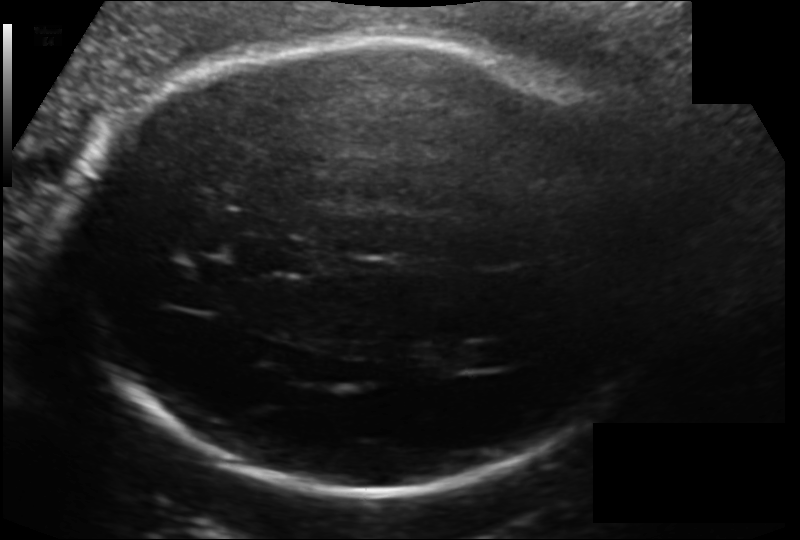
Measure the fetal head circumference shown in this ultrasound image. Image width: 123.2 mm.

Head circumference: 261.2 mm.